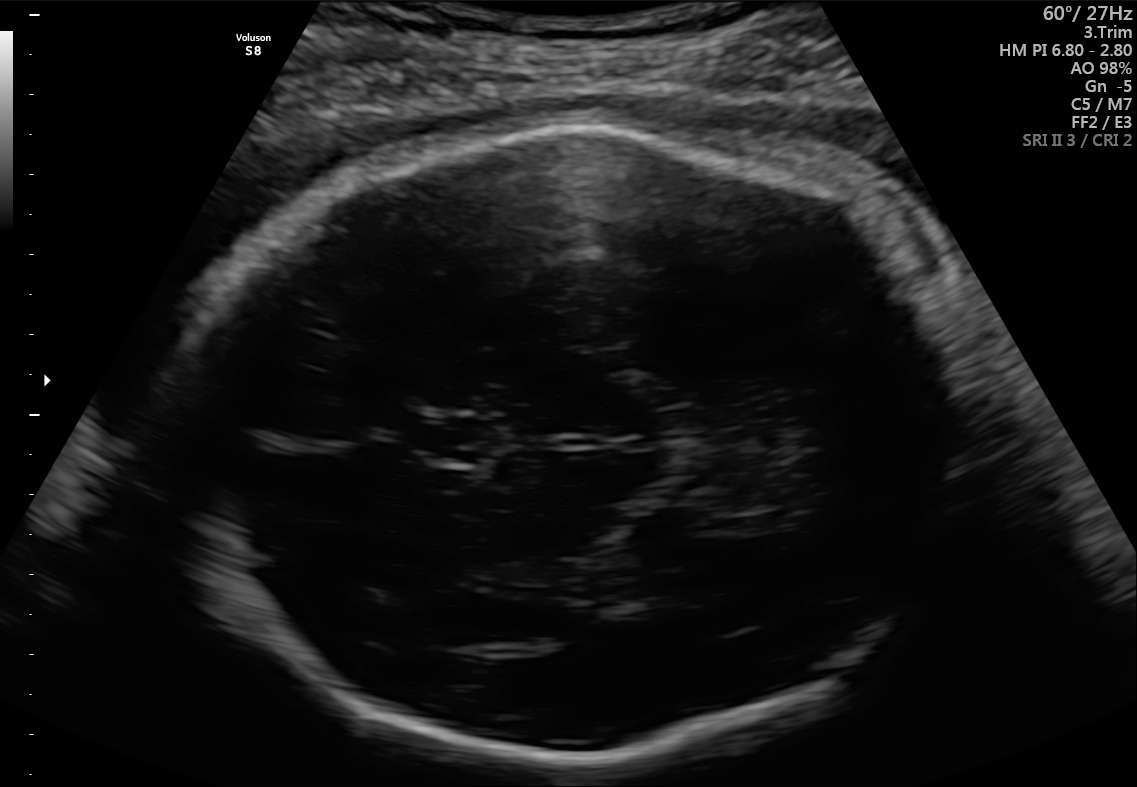
In this fetal brain, trans-thalamic plane, give the bounding box of the cavum septum pellucidum.

[418,417,488,464]